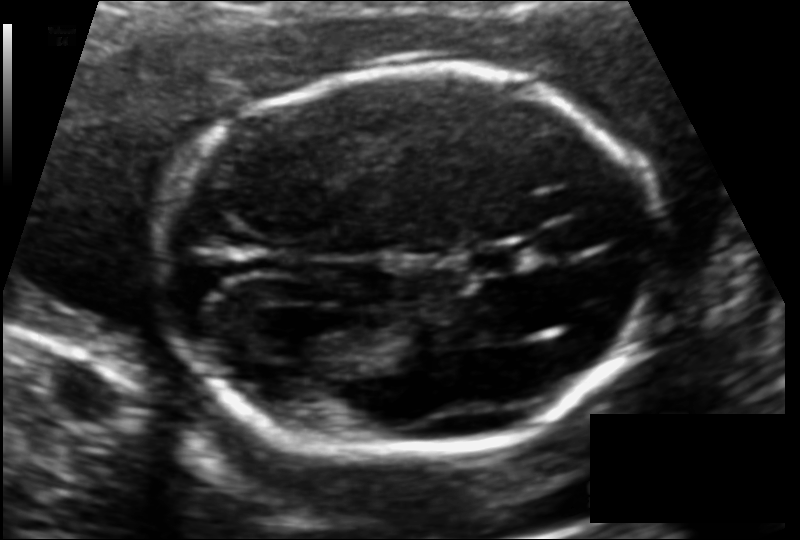
Fetal head ultrasound. Image width: 93.1 mm. Where is the fetal head?

Head bounding box: [159,72,661,453]